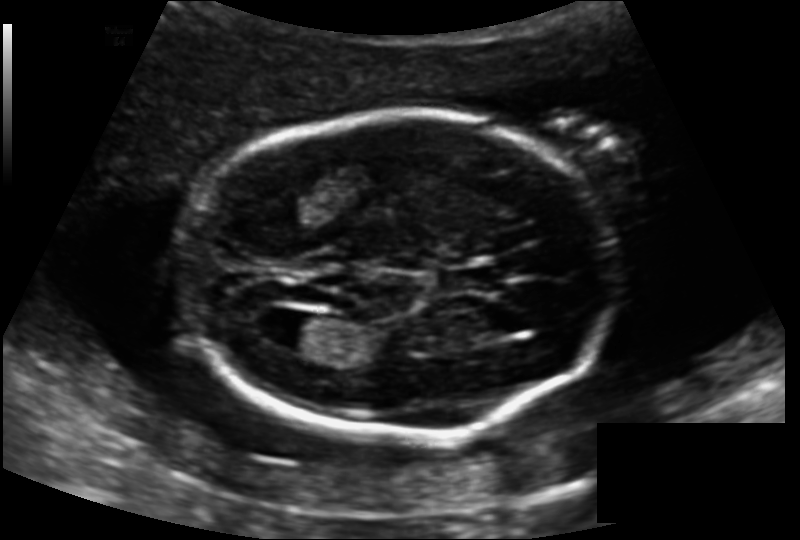
What is the fetal head circumference? Image width is 111.5 mm.

173.2 mm